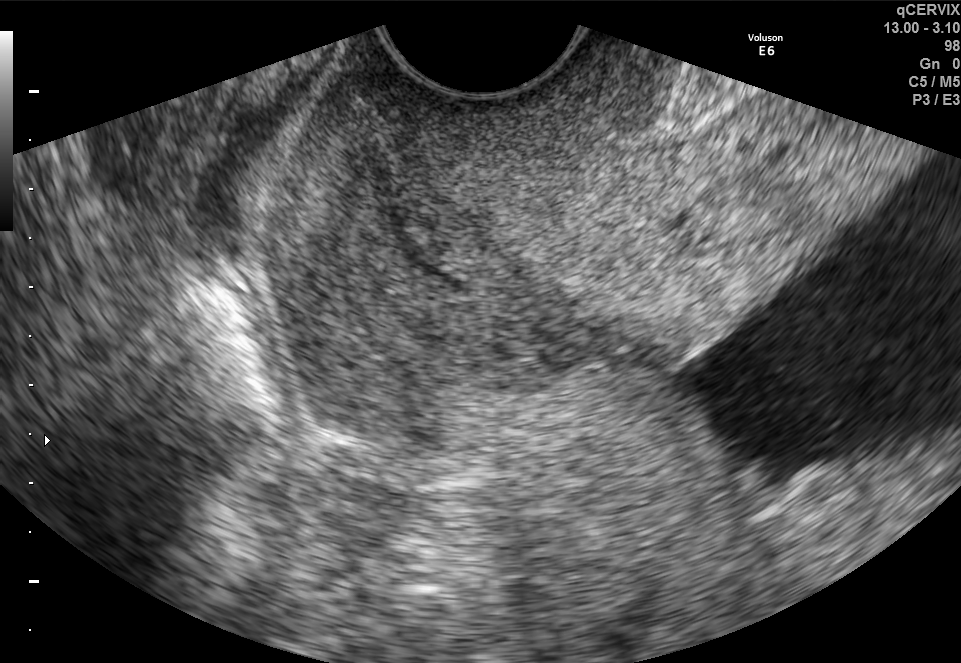
Which standard ultrasound plane is shown: fetal abdomen, fetal brain, fetal femur, fetal thorax, maternal cervix, or other? If it's fetal brain and one of the three standard brain planes (trans-thalamic, trans-cerebellum, trans-ventricular), name which.

Maternal cervix